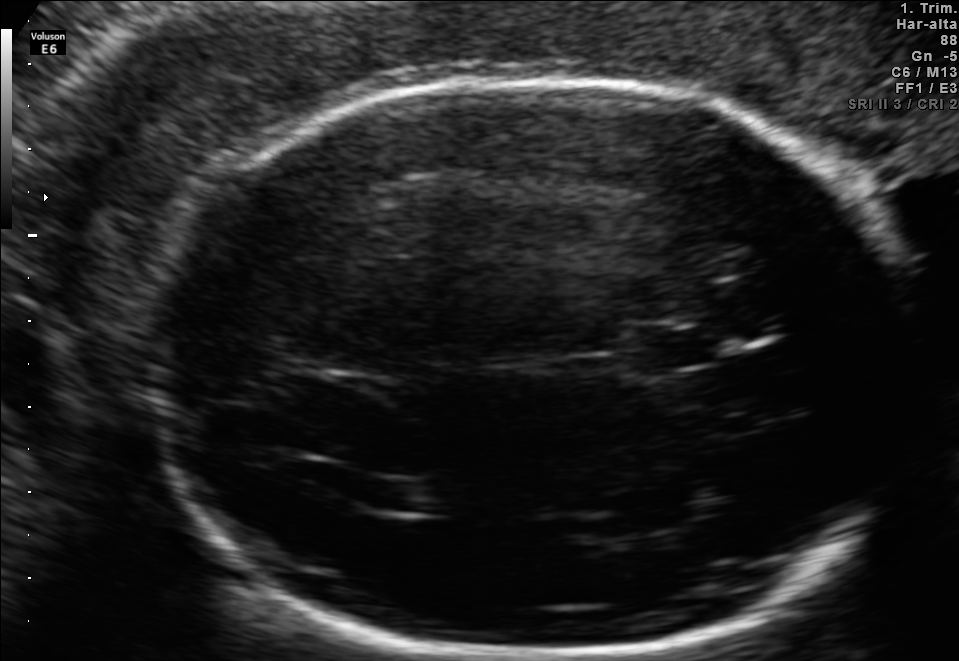
Which standard ultrasound plane is shown: fetal abdomen, fetal brain, fetal femur, fetal thorax, maternal cervix, or other? If it's fetal brain and one of the three standard brain planes (trans-thalamic, trans-cerebellum, trans-ventricular), name which.

Fetal brain (trans-thalamic plane)